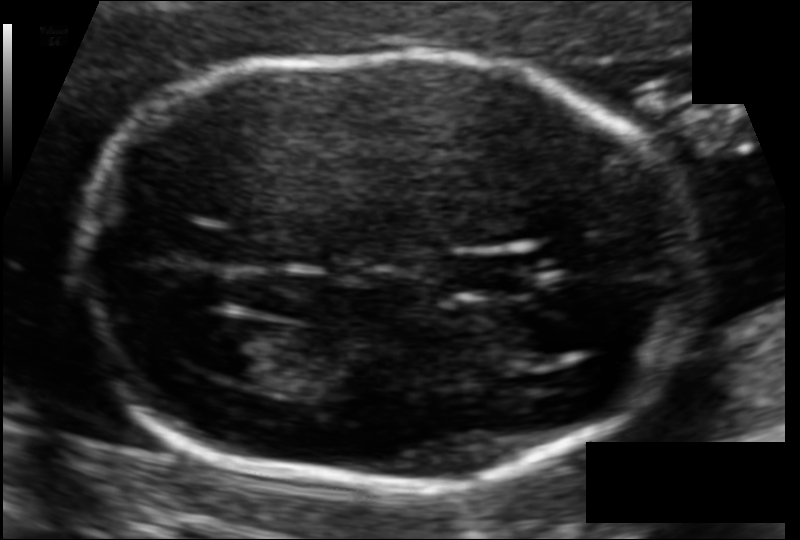
Fetal head ultrasound. Image width: 73.9 mm. Locate the fetal head.

Head: [81,56,701,486]